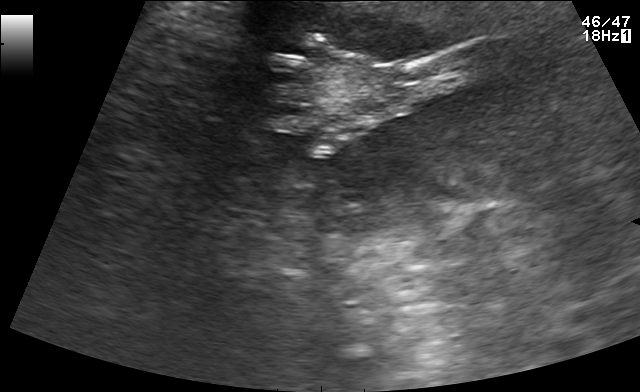
Classify this ultrasound image as one of these — fetal abdomen, fetal brain, fetal femur, fetal thorax, maternal cervix, or other. If it's fetal brain and one of the three standard brain planes (trans-thalamic, trans-cerebellum, trans-ventricular), name which.

Other